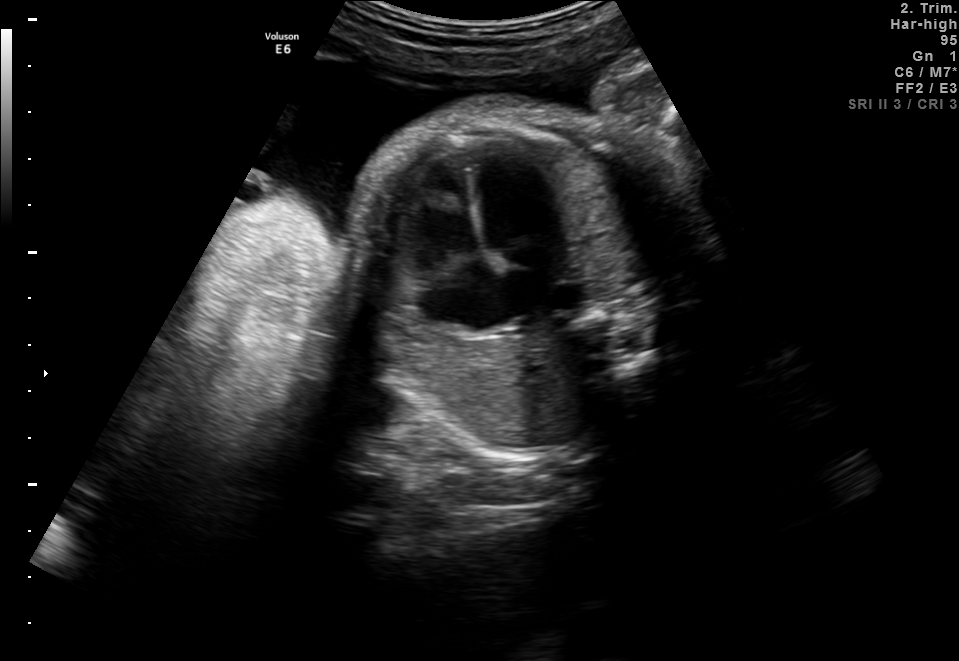
Which standard ultrasound plane is shown: fetal abdomen, fetal brain, fetal femur, fetal thorax, maternal cervix, or other? If it's fetal brain and one of the three standard brain planes (trans-thalamic, trans-cerebellum, trans-ventricular), name which.

Fetal thorax